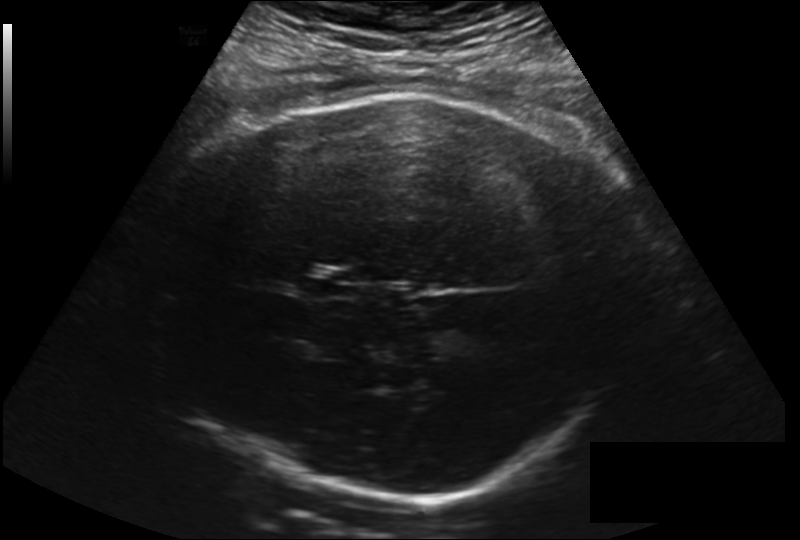
Fetal head ultrasound. Image width: 179.8 mm. Locate the fetal head and, if visible, the cavum septum pellucidum (CSP) and lateral ventricle (LV). Give bounding boxes as [x1,y1,x2,y2].

Head: [155,91,628,504]